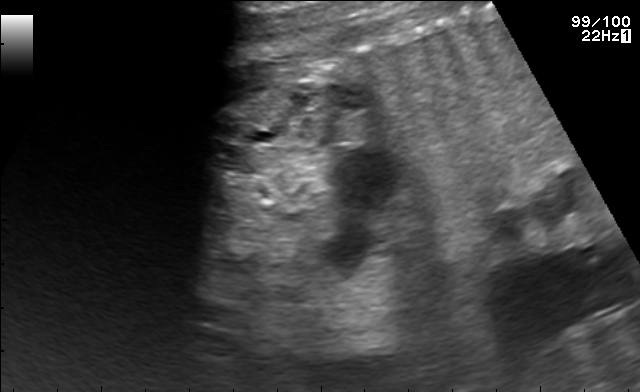
Classify this ultrasound image as one of these — fetal abdomen, fetal brain, fetal femur, fetal thorax, maternal cervix, or other. If it's fetal brain and one of the three standard brain planes (trans-thalamic, trans-cerebellum, trans-ventricular), name which.

Other